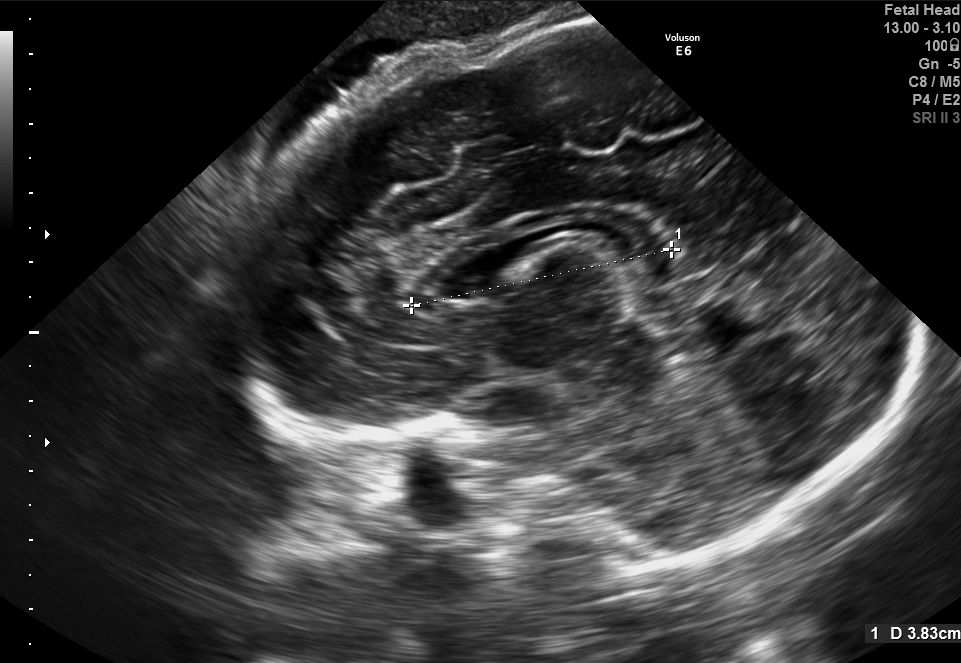
Which standard ultrasound plane is shown: fetal abdomen, fetal brain, fetal femur, fetal thorax, maternal cervix, or other? If it's fetal brain and one of the three standard brain planes (trans-thalamic, trans-cerebellum, trans-ventricular), name which.

Other